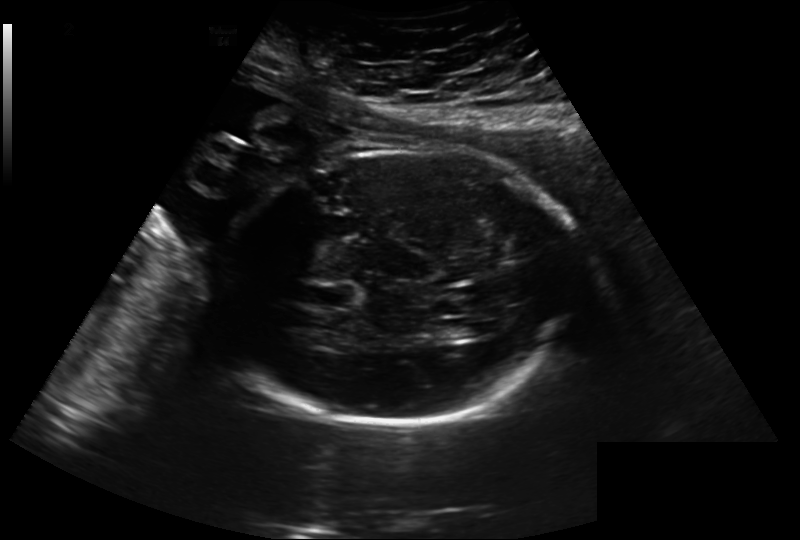
Fetal head ultrasound. Image width: 208.3 mm. Where is the lateral ventricle?

Lateral ventricle bounding box: [437,317,476,340]